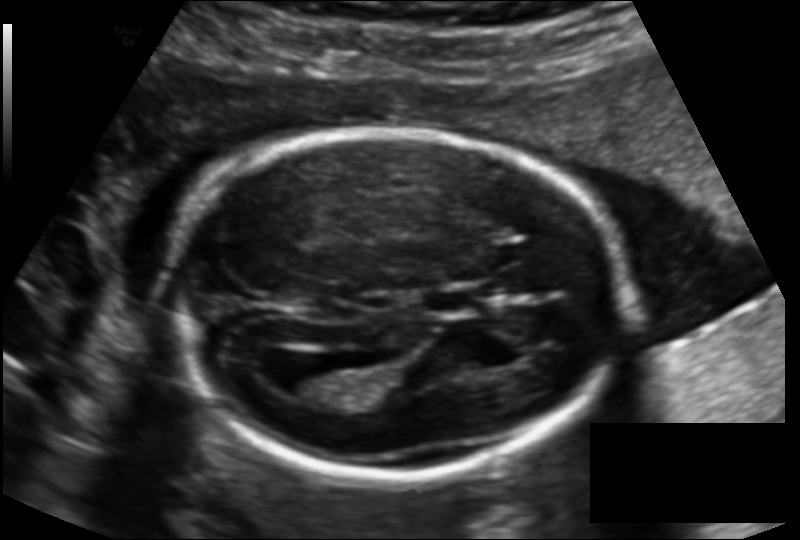
From this fetal ultrasound, estimate the head circumference (image width 109.0 mm).

Head circumference: 181.4 mm.